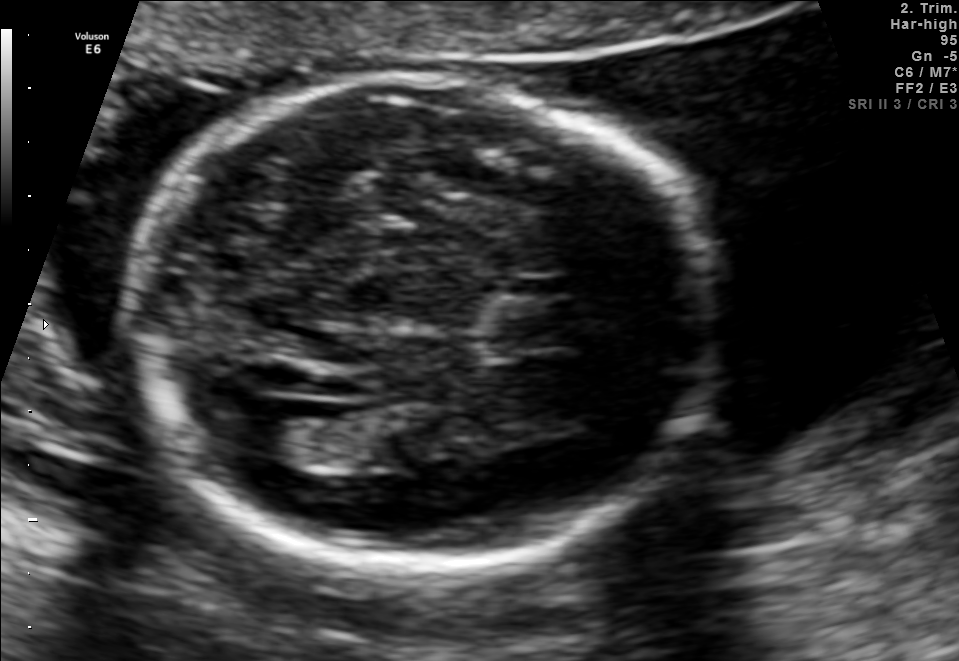
Fetal brain, trans-ventricular plane. Give [x1,y1,x2,y2] bounding boxes for each visible structure among: fetal head, CSP, LV.

Head: [112,66,737,575]
CSP: [472,295,582,351]
Lateral ventricle: [216,388,327,463]